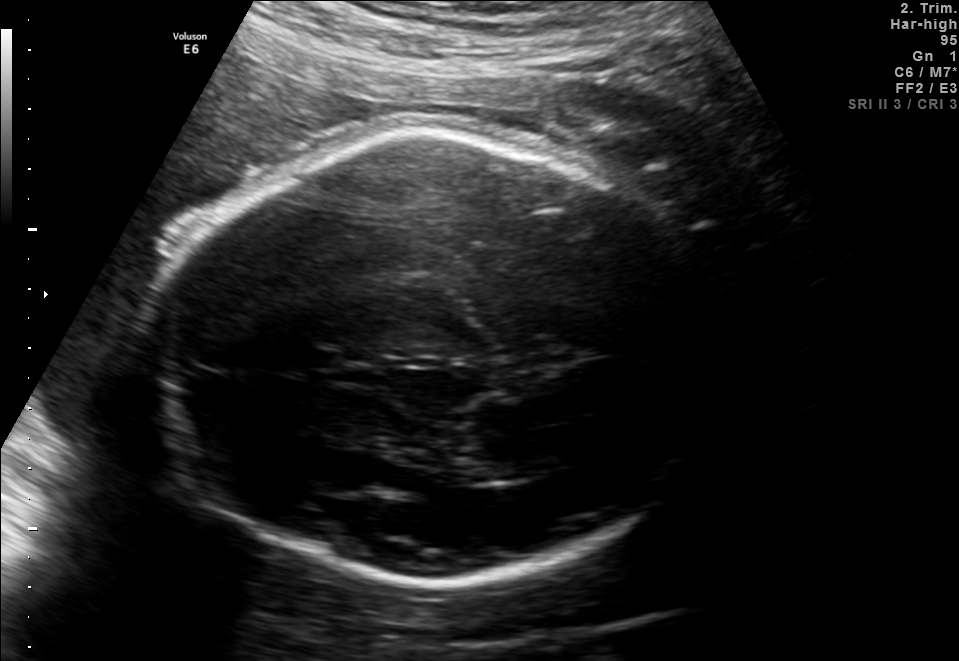
In this fetal brain, trans-thalamic plane, give the bounding box of the fetal head.

[141,127,714,578]